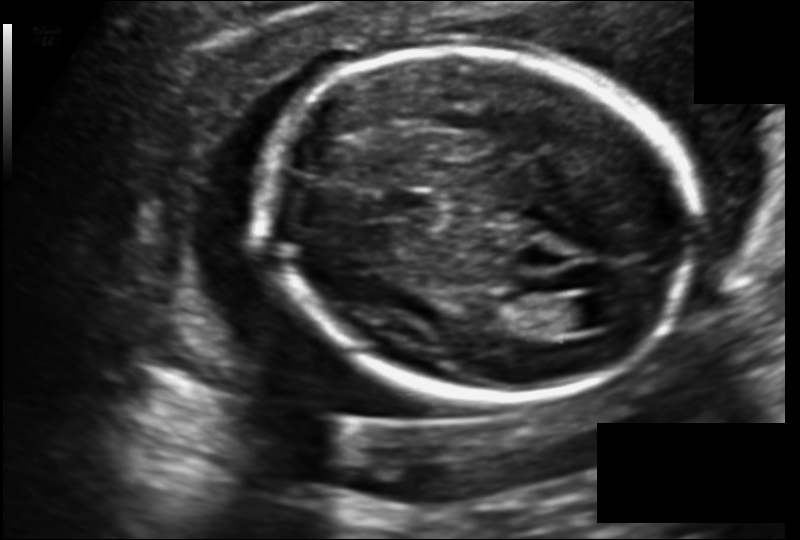
Estimate the fetal head circumference from this 2D ultrasound. Image width: 111.6 mm.

Head circumference: 176.6 mm.